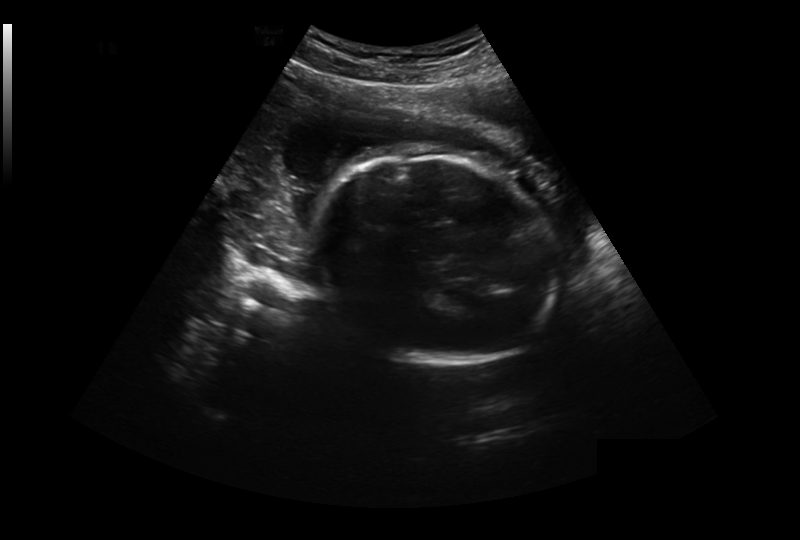
In this fetal head ultrasound, give the bounding box of the fetal head. Image width: 261.2 mm.

[306,155,559,364]